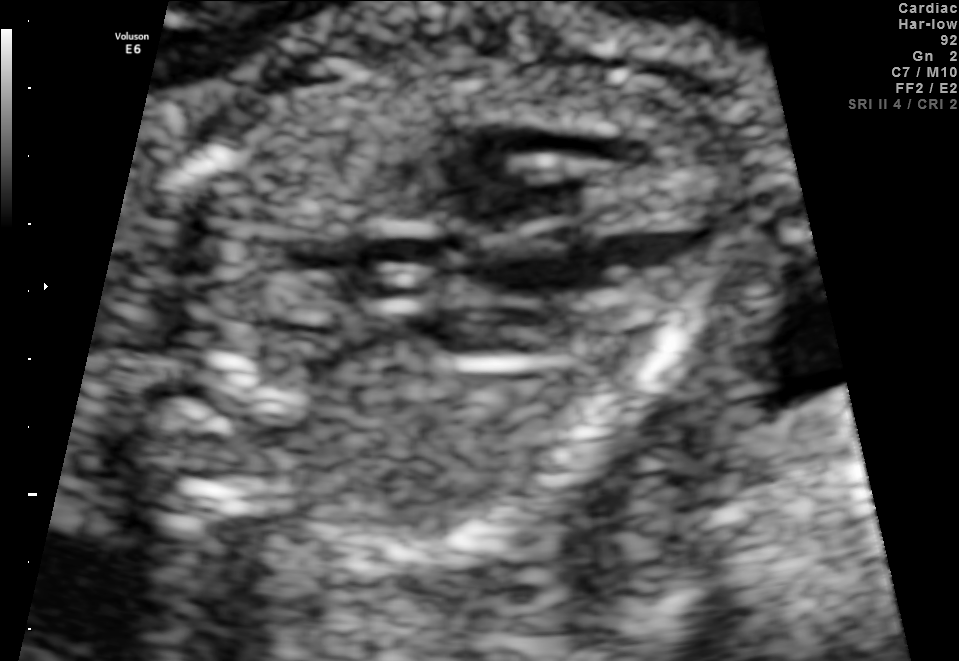
Identify the standard plane in this ultrasound image: fetal abdomen, fetal brain, fetal femur, fetal thorax, maternal cervix, or other. If it's fetal brain and one of the three standard brain planes (trans-thalamic, trans-cerebellum, trans-ventricular), name which.

Other